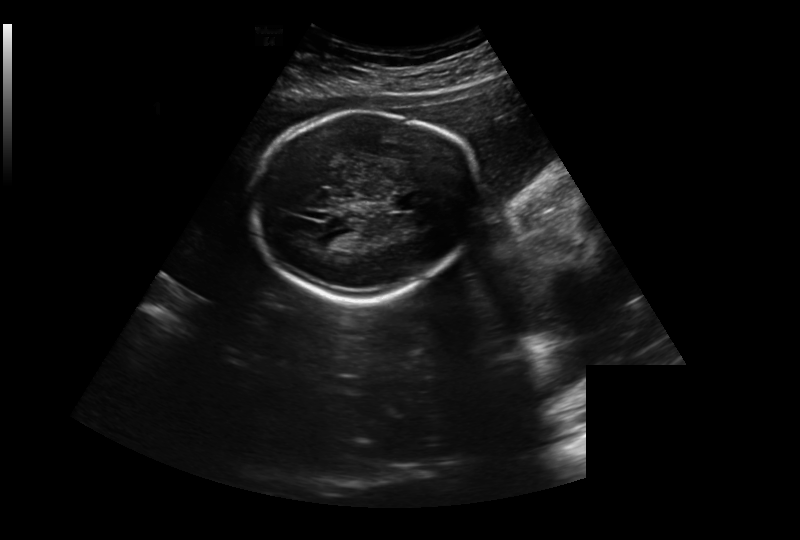
In this fetal head ultrasound, give bounding boxes for the head outline, cavum septum pellucidum (CSP), and lateral ventricle (LV), where visible. Image width: 260.8 mm.

Head: [253,110,479,301]
CSP: [390,192,425,212]
Lateral ventricle: [316,231,354,249]